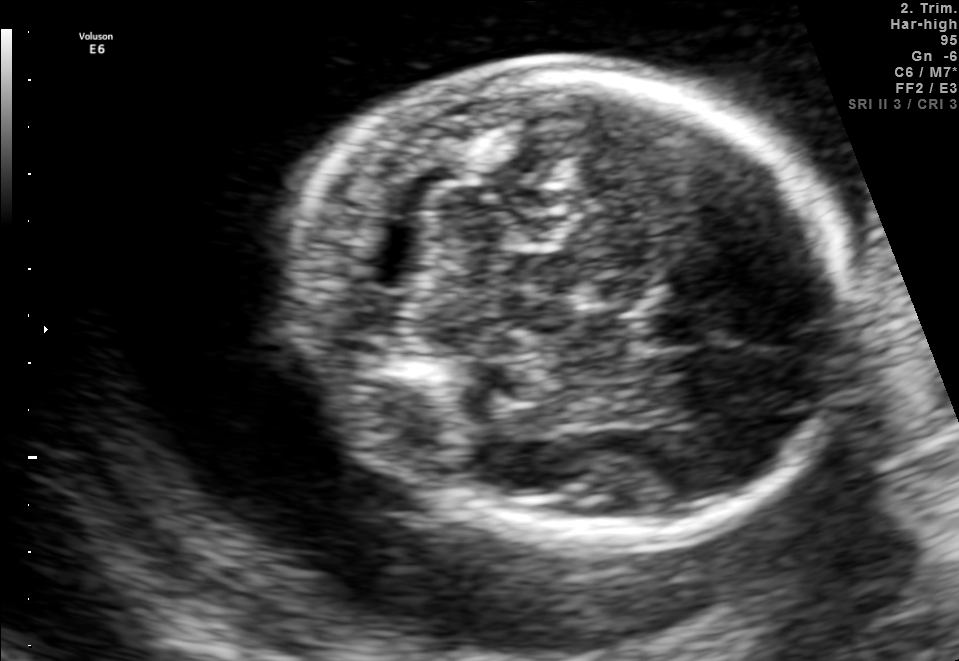
In this fetal brain, trans-cerebellum plane, give the bounding box of the cavum septum pellucidum.

[642,305,727,355]